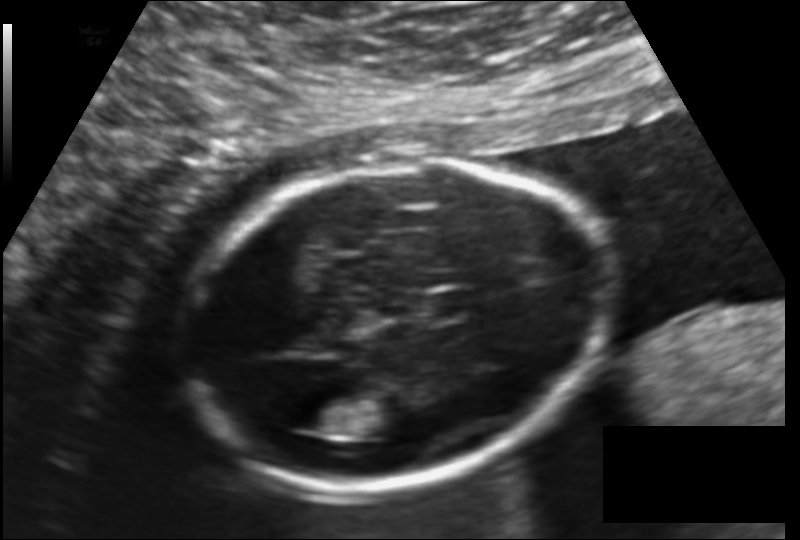
Measure the fetal head circumference shown in this ultrasound image. Image width: 112.0 mm.

Head circumference: 178.3 mm.